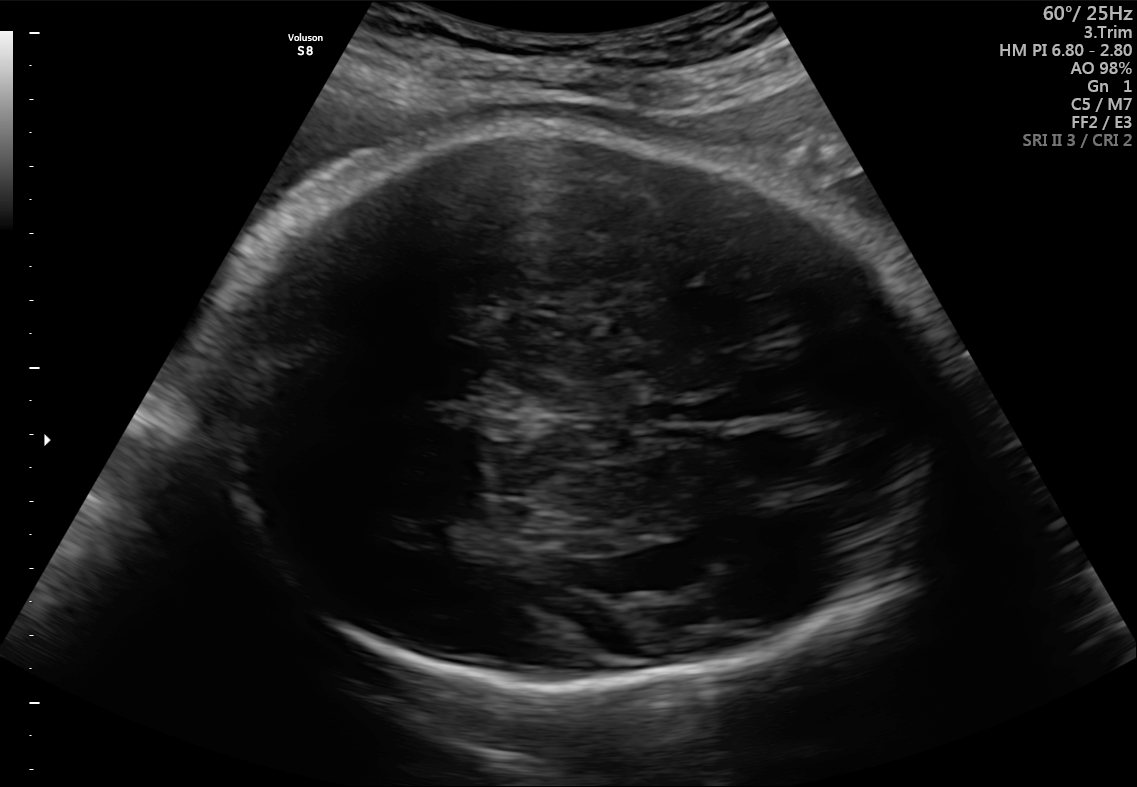
Fetal brain, trans-thalamic plane. Give [x1,y1,x2,y2] bounding boxes for each visible structure among: fetal head, CSP, LV.

Head: [226,127,927,693]